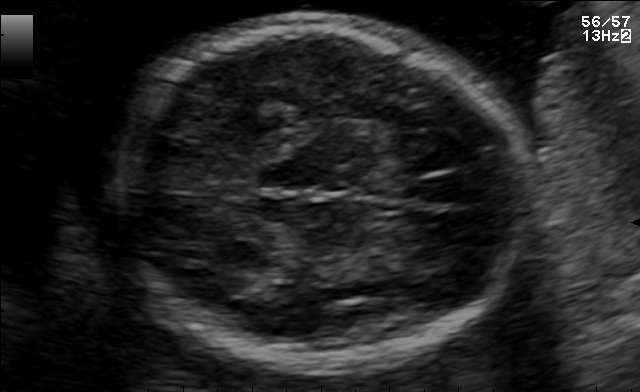
Identify the standard plane in this ultrasound image: fetal abdomen, fetal brain, fetal femur, fetal thorax, maternal cervix, or other. If it's fetal brain and one of the three standard brain planes (trans-thalamic, trans-cerebellum, trans-ventricular), name which.

Fetal brain (trans-thalamic plane)